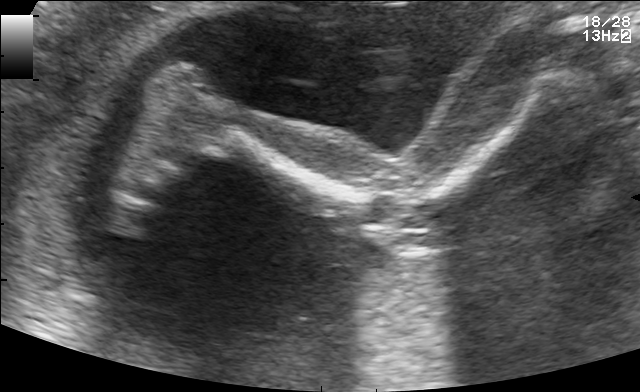
Which standard ultrasound plane is shown: fetal abdomen, fetal brain, fetal femur, fetal thorax, maternal cervix, or other? If it's fetal brain and one of the three standard brain planes (trans-thalamic, trans-cerebellum, trans-ventricular), name which.

Other